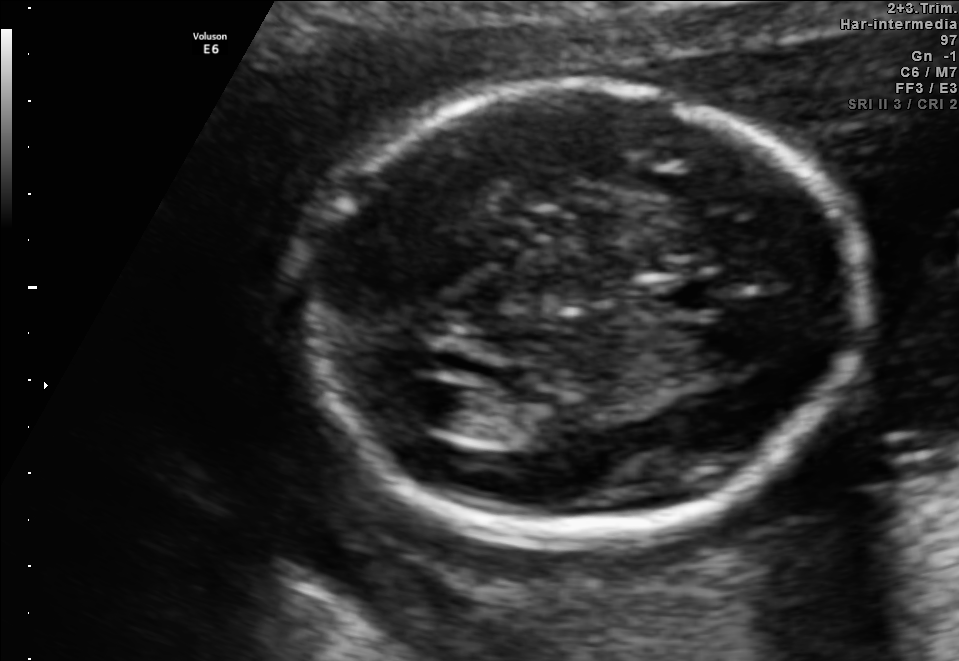
Fetal brain, trans-ventricular plane. Locate the cavum septum pellucidum.

CSP: [635,276,727,317]